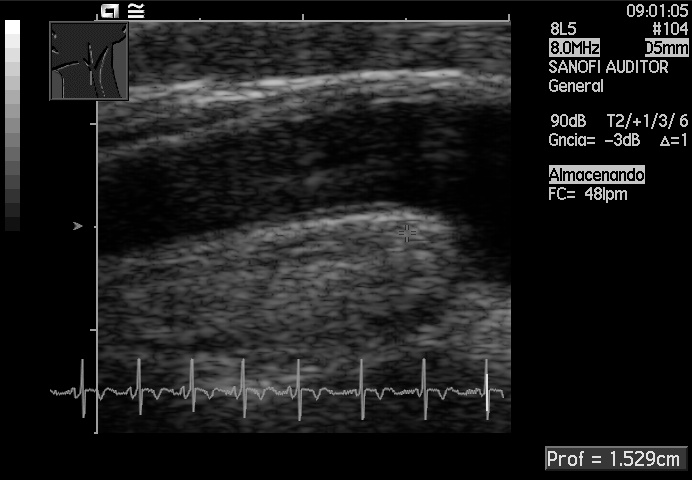
Which standard ultrasound plane is shown: fetal abdomen, fetal brain, fetal femur, fetal thorax, maternal cervix, or other? If it's fetal brain and one of the three standard brain planes (trans-thalamic, trans-cerebellum, trans-ventricular), name which.

Other